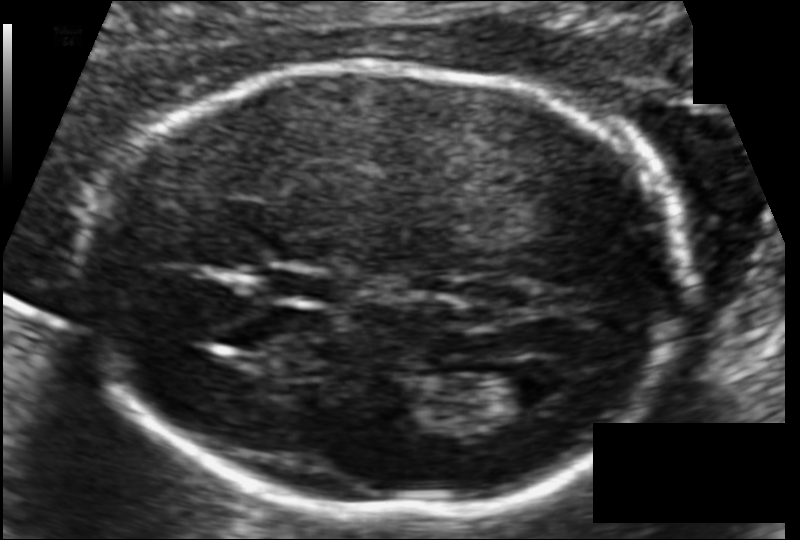
In this fetal head ultrasound, give bounding boxes for the head outline, cavum septum pellucidum (CSP), and lateral ventricle (LV), where visible. Image width: 81.8 mm.

Head: [85,66,683,510]
CSP: [259,267,336,303]
Lateral ventricle: [478,350,571,420]